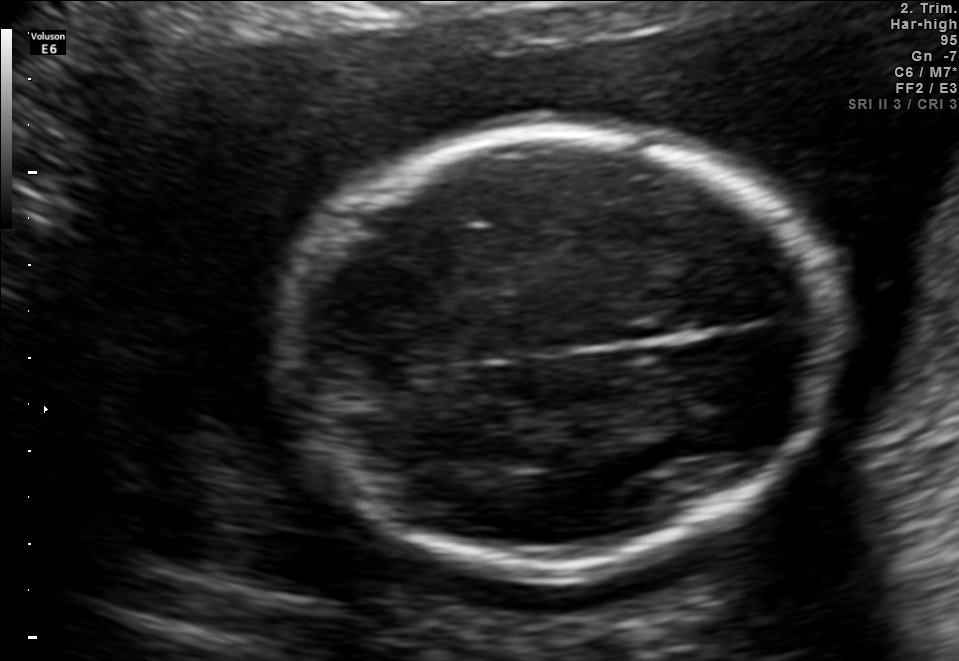
Fetal brain, trans-thalamic plane. Give [x1,y1,x2,y2] bounding boxes for each visible structure among: fetal head, CSP, LV.

Head: [285,131,826,572]